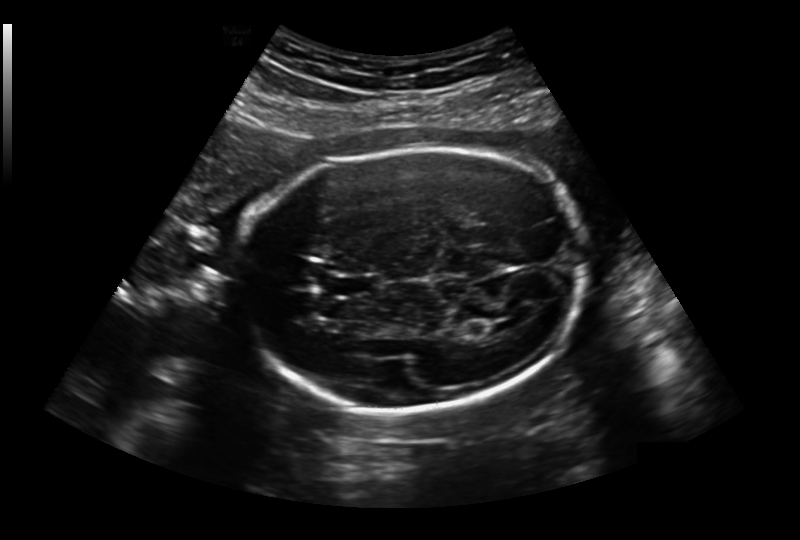
In this fetal head ultrasound, give the bounding box of the cavum septum pellucidum. Image width: 188.7 mm.

[333,273,376,296]